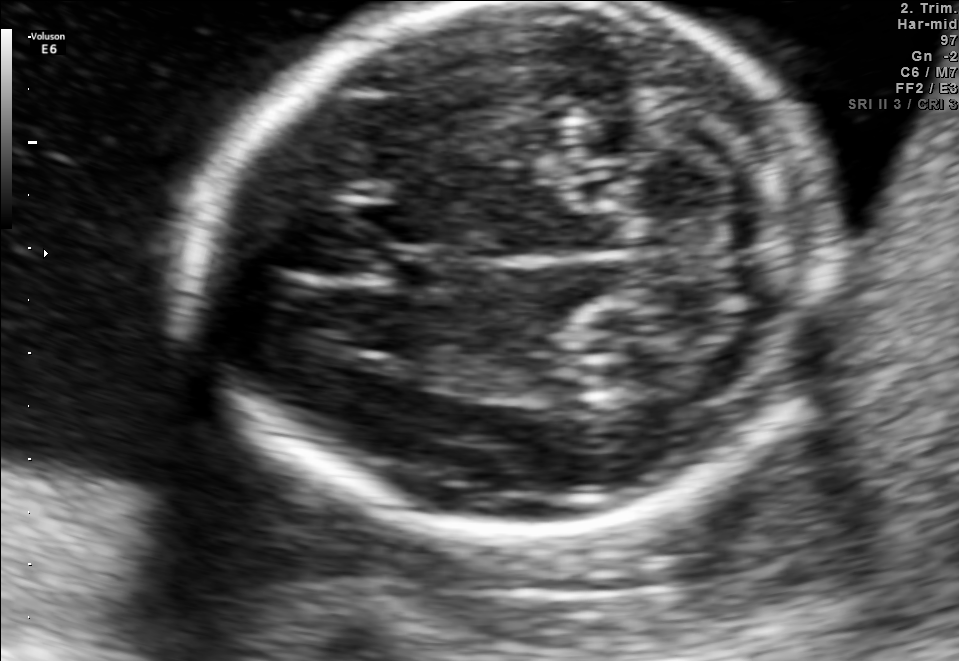
Fetal brain, trans-cerebellum plane. Give [x1,y1,x2,y2] bounding boxes for each visible structure among: fetal head, CSP, LV.

Head: [188,4,841,537]
CSP: [380,251,451,291]